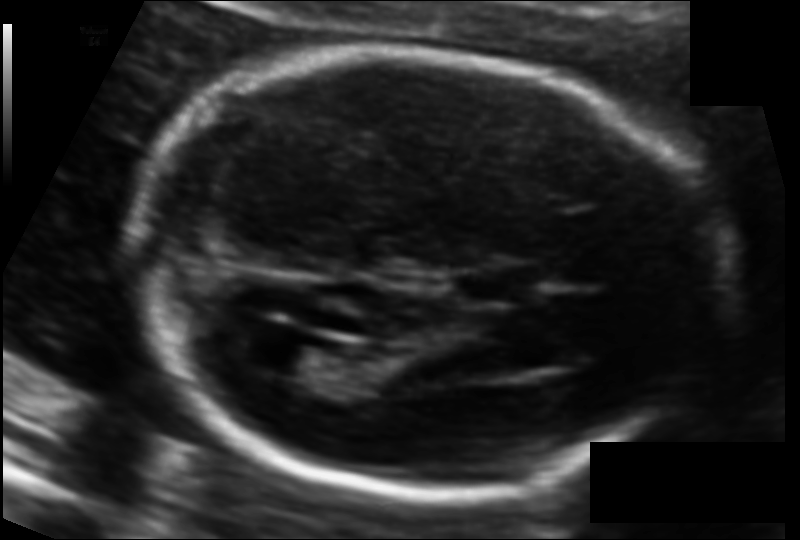
Measure the fetal head circumference shown in this ultrasound image. Image width: 82.9 mm.

Head circumference: 174.0 mm.